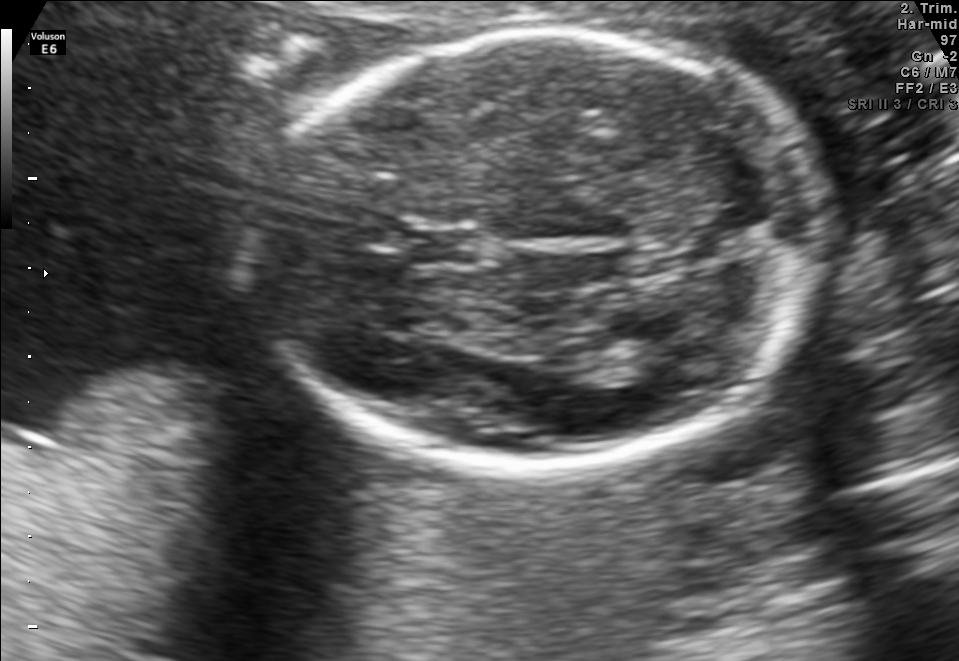
In this fetal brain, trans-thalamic plane, give bounding boxes for the head outline, cavum septum pellucidum (CSP), and lateral ventricle (LV), where visible.

Head: [257,34,820,463]
CSP: [414,230,475,262]